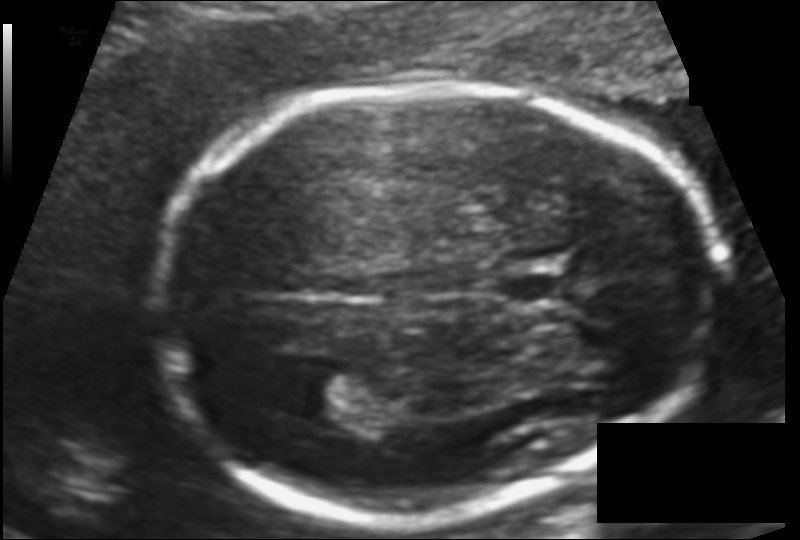
Fetal head ultrasound. Image width: 87.8 mm. Where is the lateral ventricle?

Lateral ventricle bounding box: [282,365,367,423]